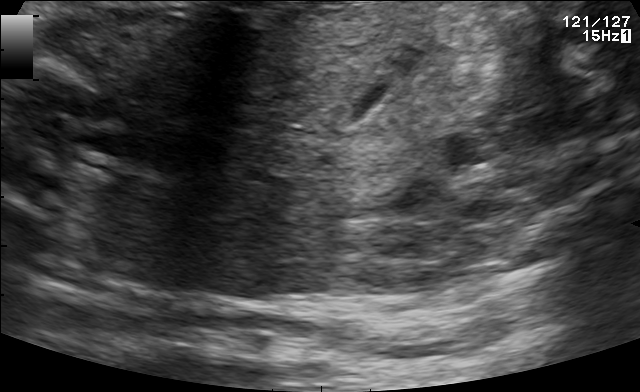
Identify the standard plane in this ultrasound image: fetal abdomen, fetal brain, fetal femur, fetal thorax, maternal cervix, or other. If it's fetal brain and one of the three standard brain planes (trans-thalamic, trans-cerebellum, trans-ventricular), name which.

Other